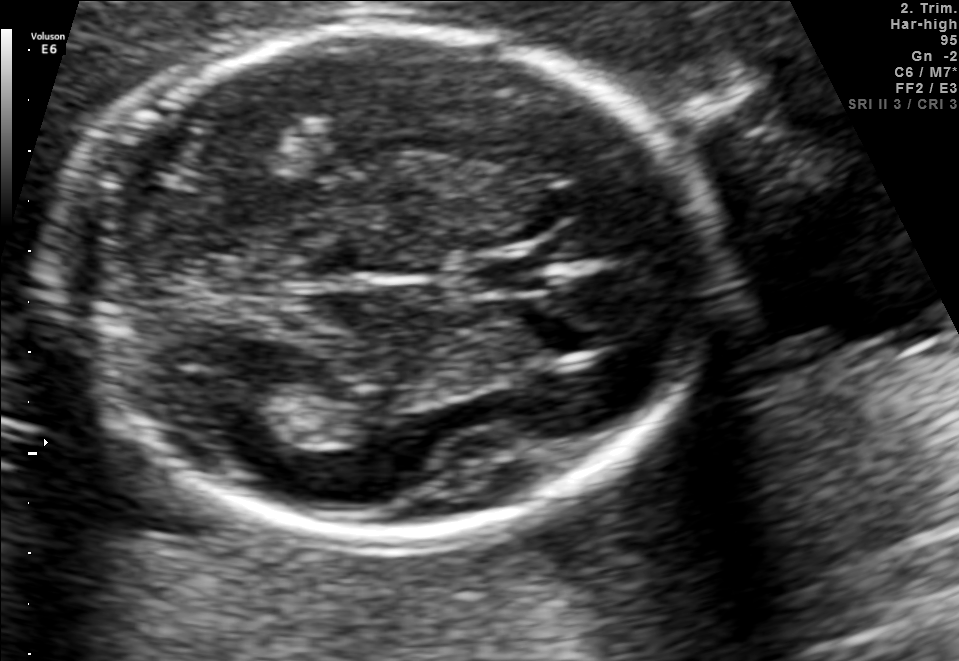
In this fetal brain, trans-thalamic plane, give bounding boxes for the head outline, cavum septum pellucidum (CSP), and lateral ventricle (LV), where visible.

Head: [59,23,708,540]
CSP: [464,254,550,295]
Lateral ventricle: [217,384,319,447]